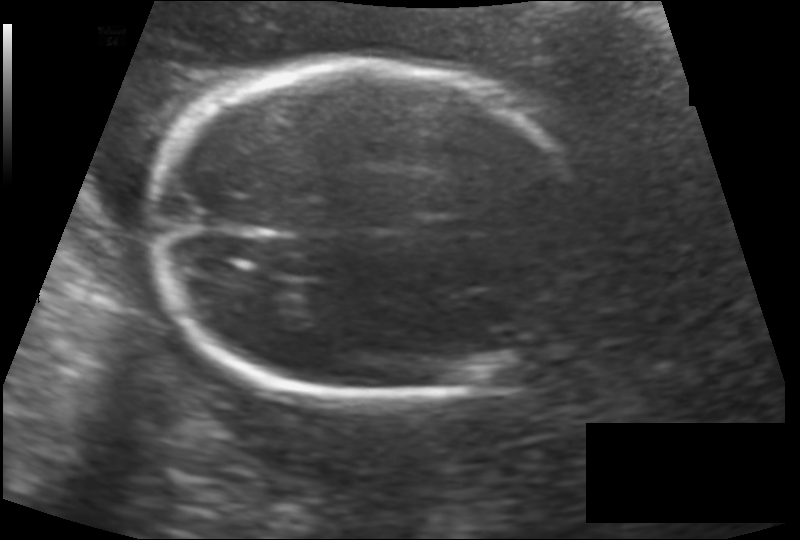
Estimate the fetal head circumference from this 2D ultrasound.

Head circumference: 182.5 mm (image width 117.4 mm).